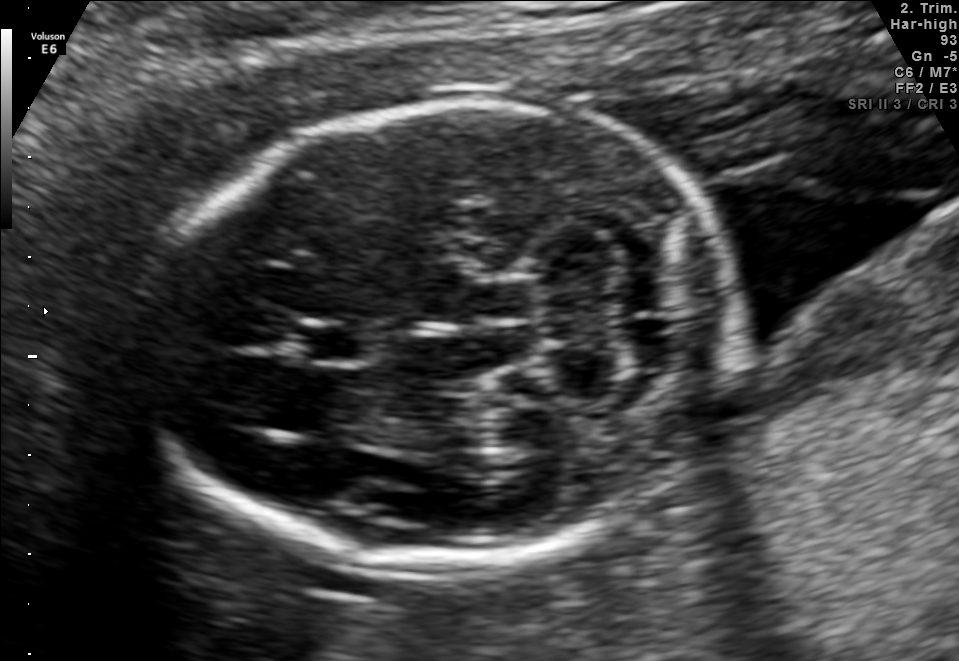
In this fetal brain, trans-cerebellum plane, give the bounding box of the cavum septum pellucidum.

[299,319,376,364]